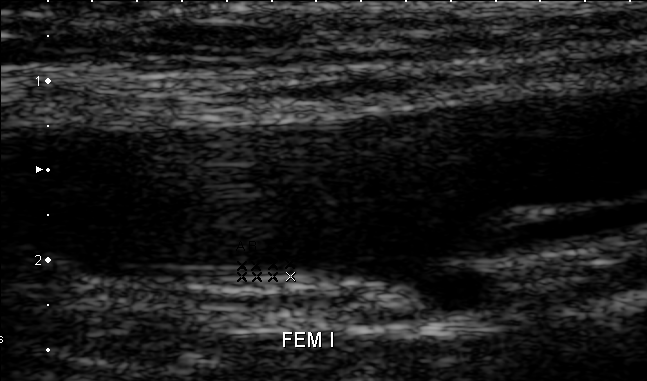
This is a 2D ultrasound frame. Does it show fetal abdomen, fetal brain, fetal femur, fetal thorax, maternal cervix, or other? If it's fetal brain and one of the three standard brain planes (trans-thalamic, trans-cerebellum, trans-ventricular), name which.

Other